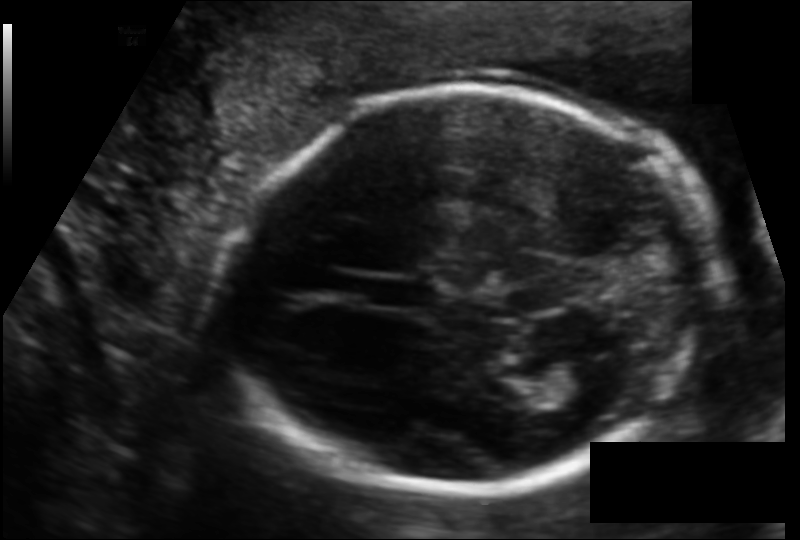
Fetal head ultrasound. Image width: 95.3 mm. Where is the cavum septum pellucidum?

CSP bounding box: [370,277,434,308]